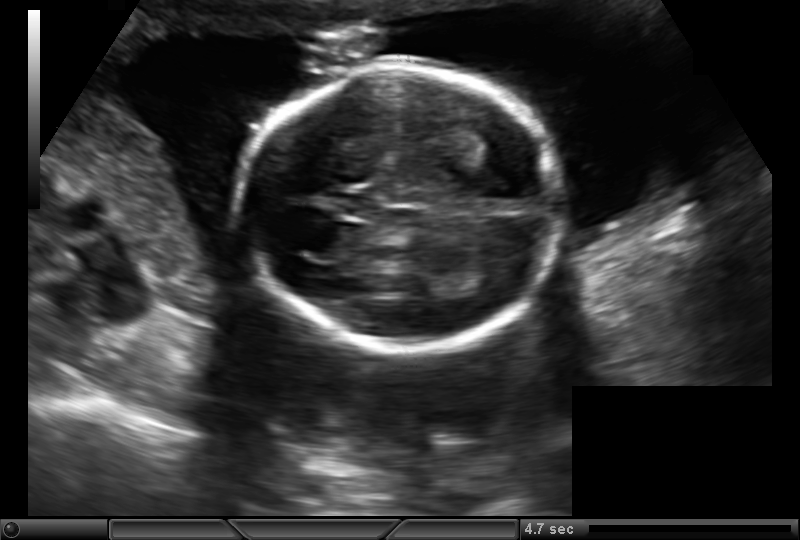
Fetal head ultrasound. Image width: 129.0 mm. Locate the fetal head.

Head: [241,65,557,350]